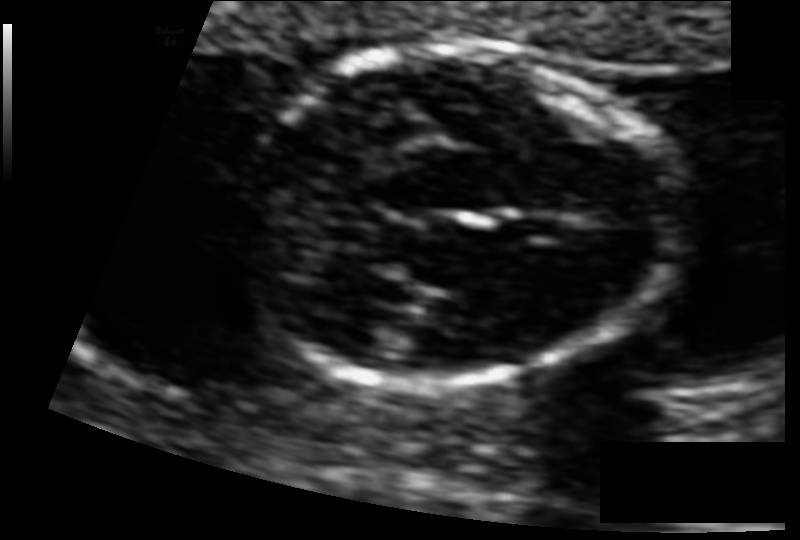
Fetal head ultrasound. Image width: 58.4 mm. Where is the cavum septum pellucidum?

CSP bounding box: [503,212,559,242]